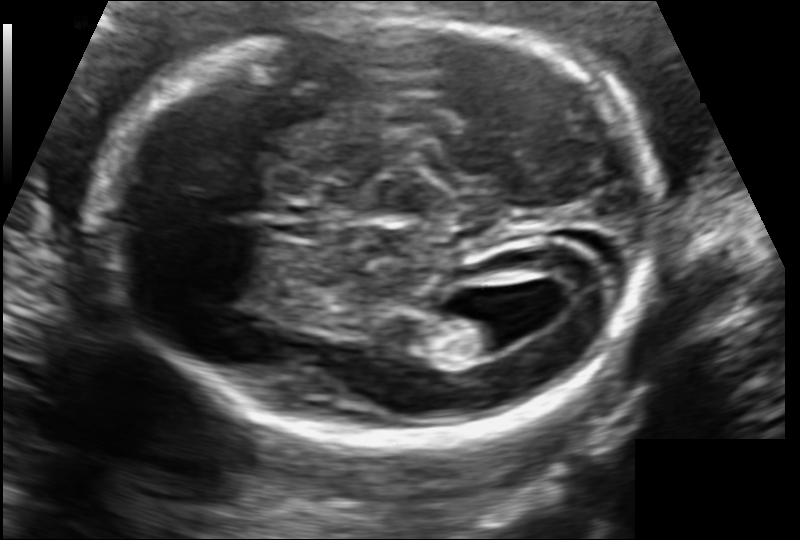
Measure the fetal head circumference shown in this ultrasound image. Image width: 87.0 mm.

Head circumference: 172.9 mm.